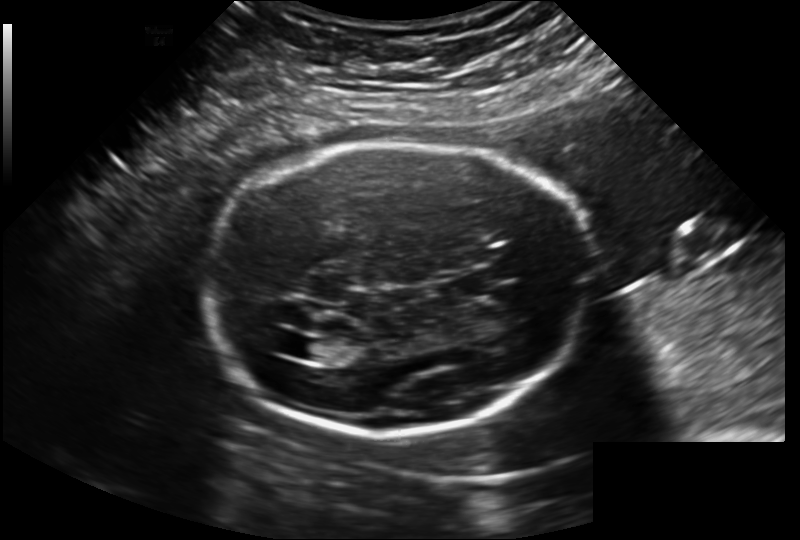
What is the fetal head circumference? Image width is 161.6 mm.

223.8 mm